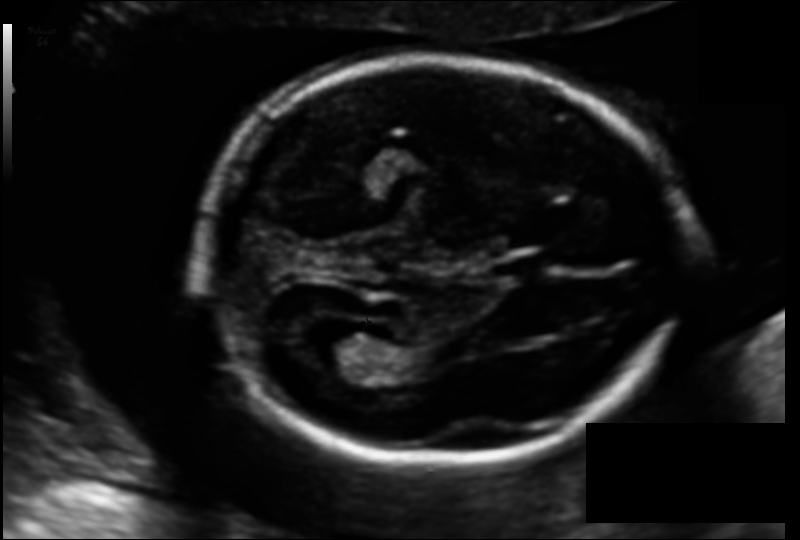
In this fetal head ultrasound, give the bounding box of the lateral ventricle. Image width: 97.9 mm.

[297,313,386,386]